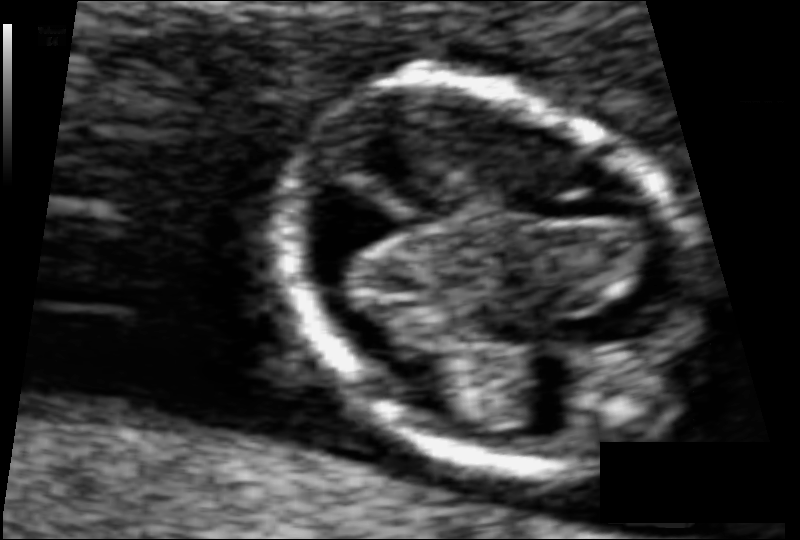
Fetal head ultrasound. Image width: 46.0 mm. Locate the fetal head and, if visible, the cavum septum pellucidum (CSP) and lateral ventricle (LV). Give bounding boxes as [x1,y1,x2,y2].

Head: [276,82,697,457]